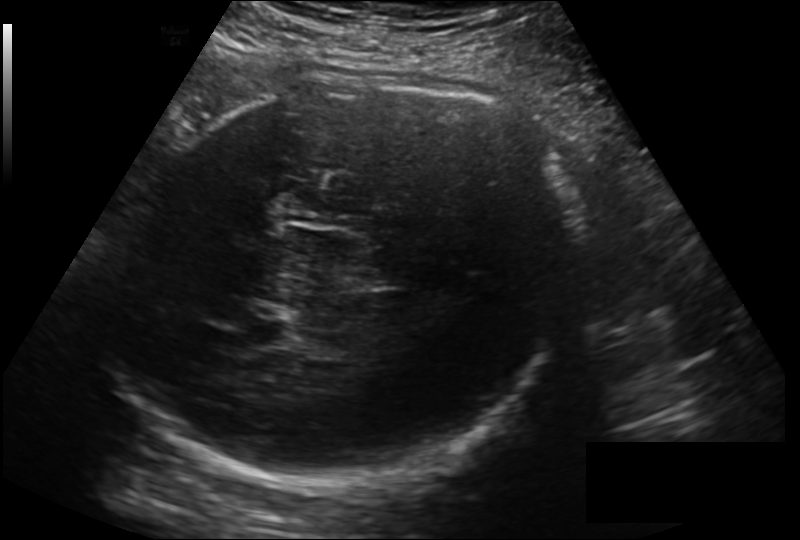
Estimate the fetal head circumference from this 2D ultrasound. Image width: 168.5 mm.

Head circumference: 299.2 mm.